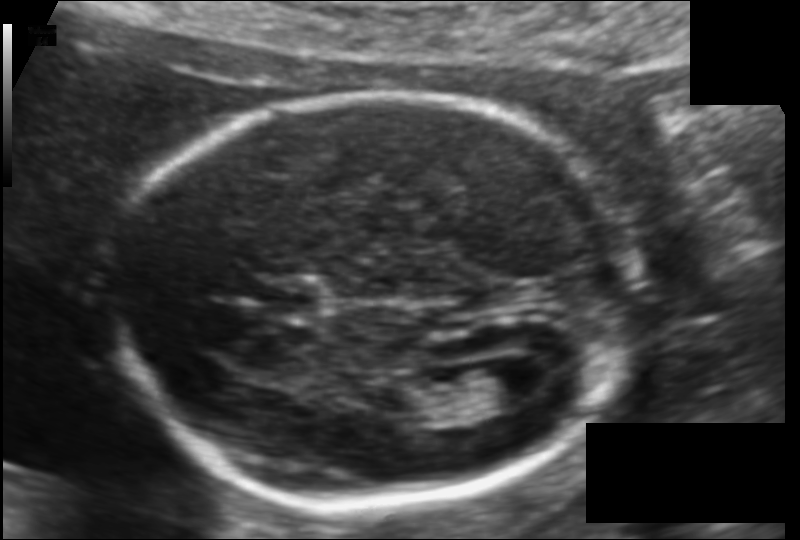
Fetal head ultrasound. Image width: 92.0 mm. Give [x1,y1,x2,y2] bounding boxes for each visible structure among: fetal head, CSP, LV.

Head: [118,95,636,504]
CSP: [258,283,320,315]
Lateral ventricle: [461,354,542,417]